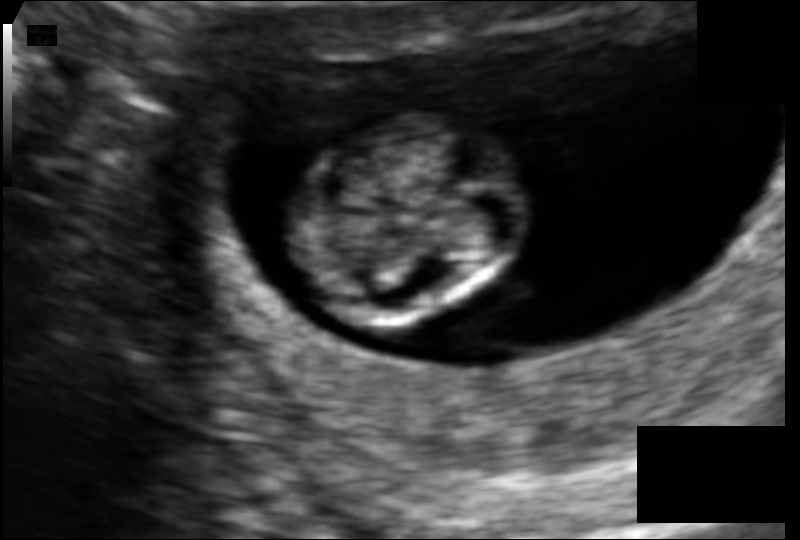
In this fetal head ultrasound, give the bounding box of the fetal head. Image width: 66.8 mm.

[293,114,521,322]